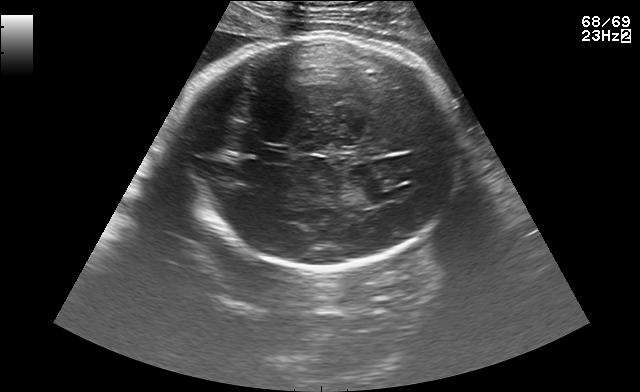
In this fetal brain, trans-thalamic plane, give the bounding box of the fetal head.

[172,38,467,266]